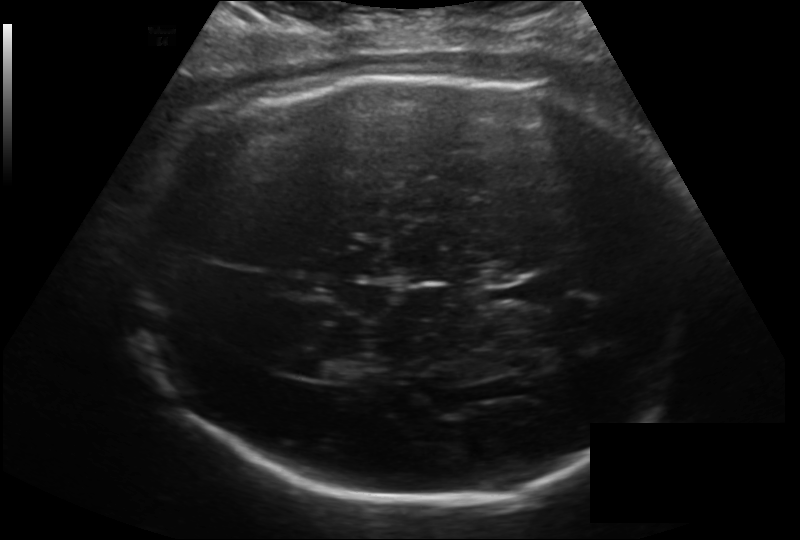
Estimate the fetal head circumference from this 2D ultrasound.

Head circumference: 315.0 mm (image width 154.4 mm).